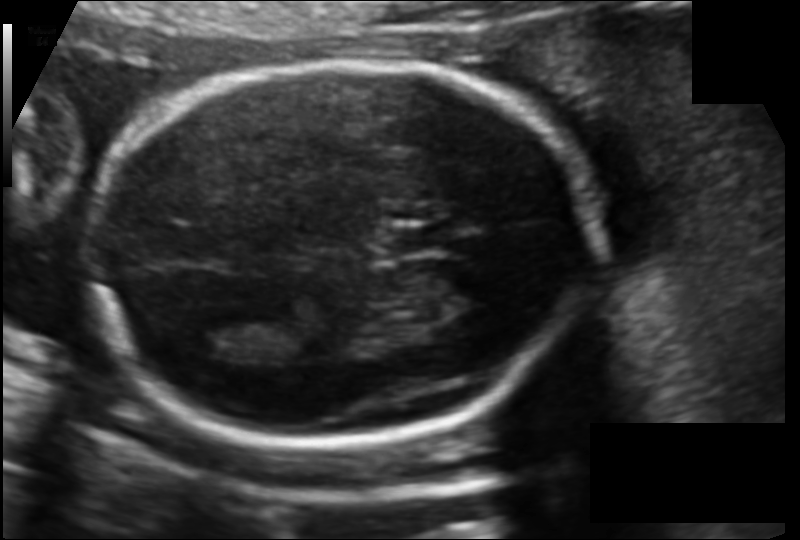
Estimate the fetal head circumference from this 2D ultrasound.

Head circumference: 174.1 mm (image width 96.2 mm).